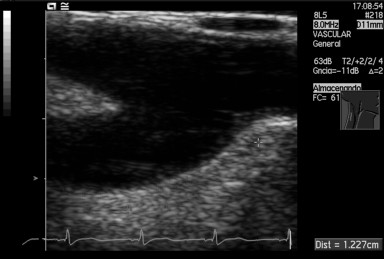
This is a 2D ultrasound frame. Does it show fetal abdomen, fetal brain, fetal femur, fetal thorax, maternal cervix, or other? If it's fetal brain and one of the three standard brain planes (trans-thalamic, trans-cerebellum, trans-ventricular), name which.

Other